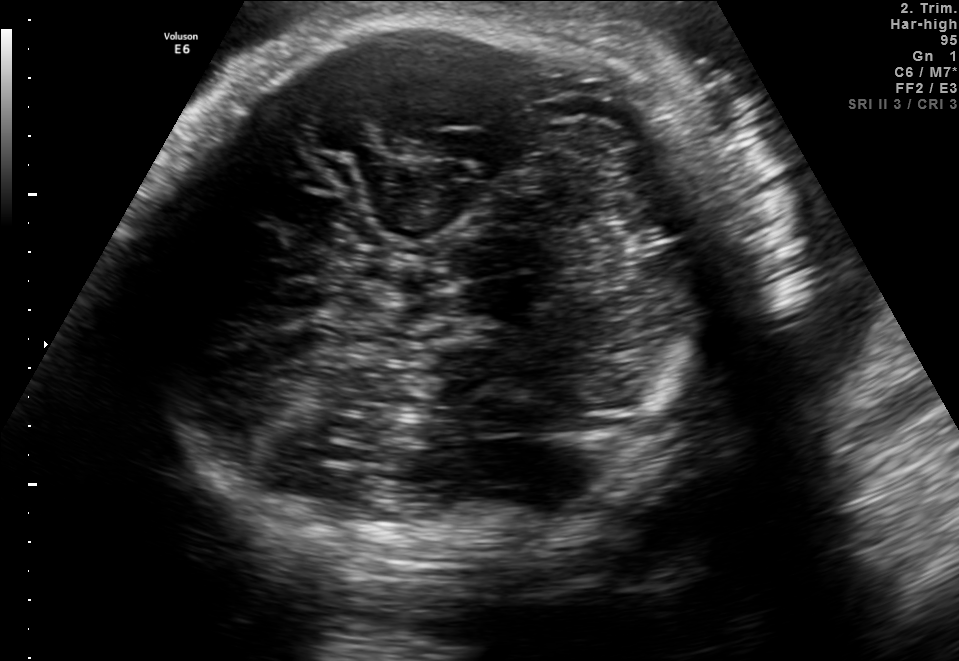
In this fetal brain, trans-thalamic plane, give bounding boxes for the head outline, cavum septum pellucidum (CSP), and lateral ventricle (LV), where visible.

Head: [133,15,742,570]